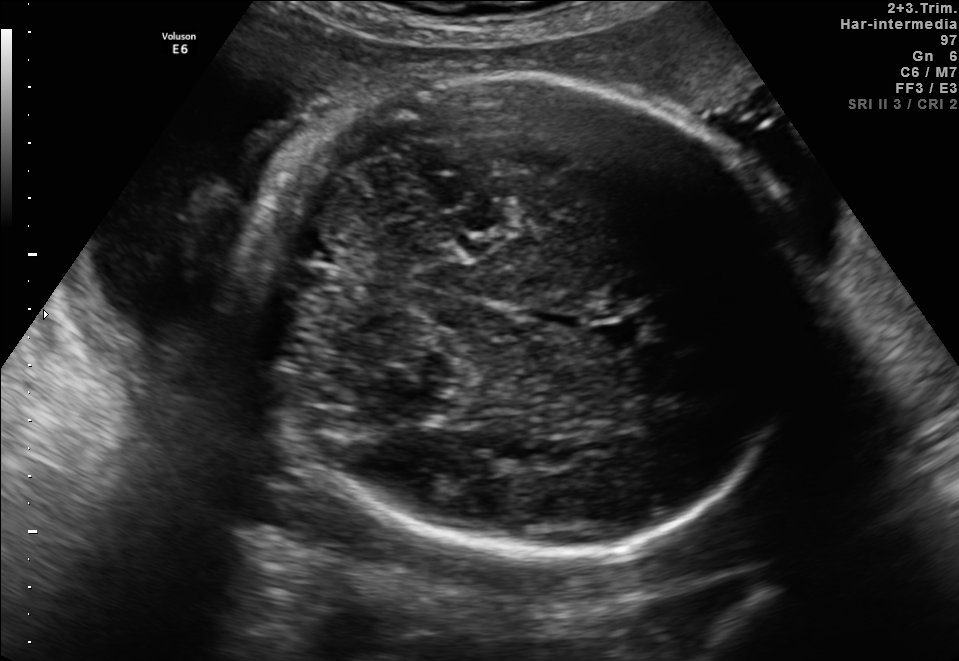
In this fetal brain, trans-cerebellum plane, give bounding boxes for the head outline, cavum septum pellucidum (CSP), and lateral ventricle (LV), where visible.

Head: [259,79,798,558]
CSP: [585,312,654,358]